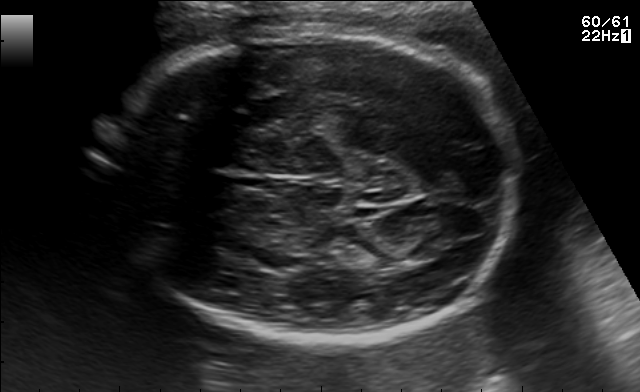
Fetal brain, trans-thalamic plane. Locate the fetal head.

Head: [100,25,523,349]